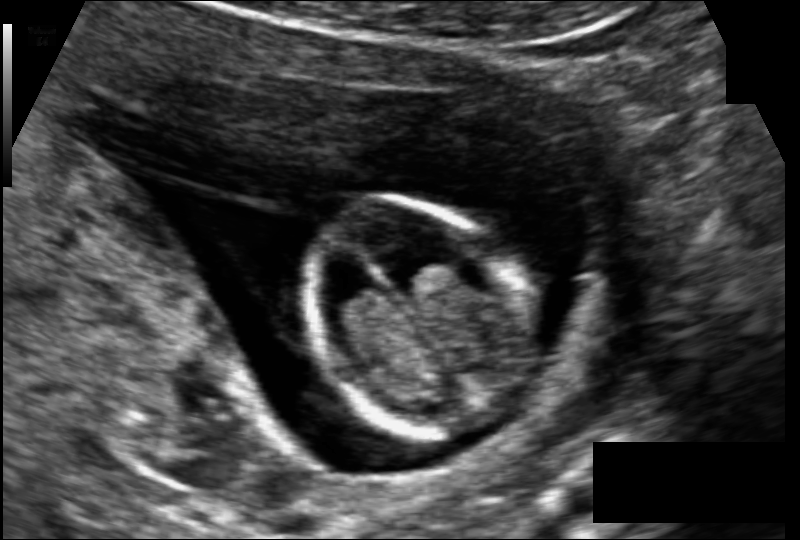
Estimate the fetal head circumference from this 2D ultrasound.

Head circumference: 76.6 mm (image width 81.3 mm).